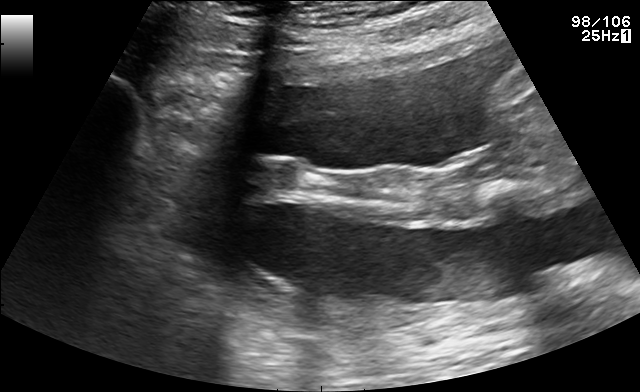
Which standard ultrasound plane is shown: fetal abdomen, fetal brain, fetal femur, fetal thorax, maternal cervix, or other? If it's fetal brain and one of the three standard brain planes (trans-thalamic, trans-cerebellum, trans-ventricular), name which.

Other